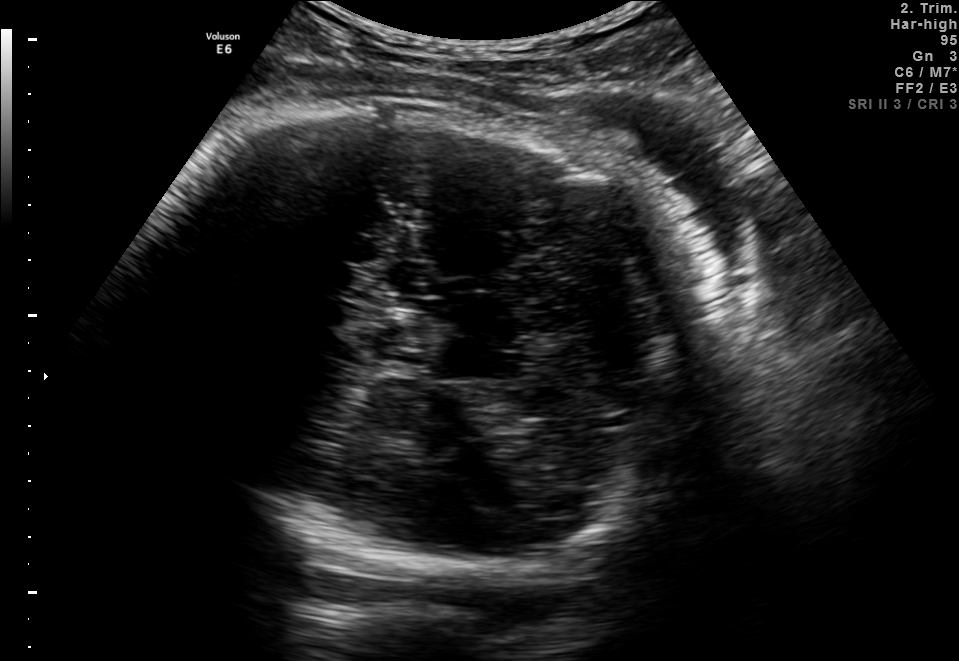
Fetal brain, trans-thalamic plane. Give [x1,y1,x2,y2] bounding boxes for each visible structure among: fetal head, CSP, LV.

Head: [131,105,686,570]